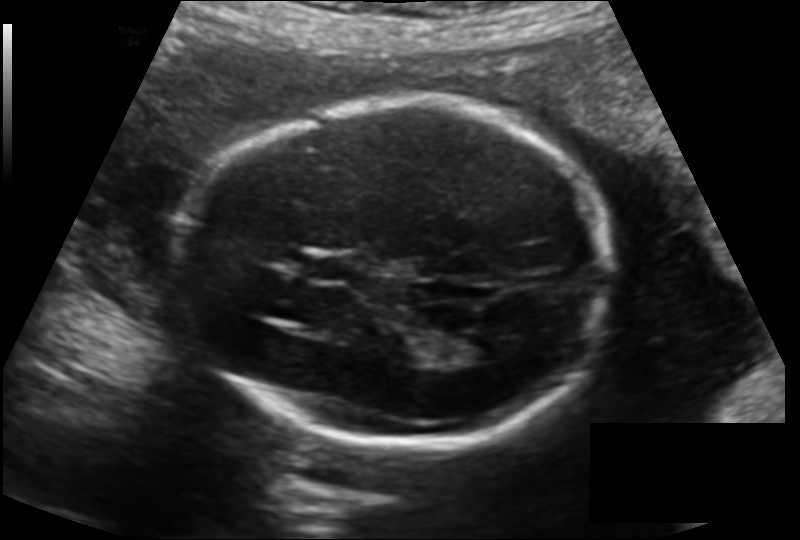
Fetal head ultrasound. Image width: 115.3 mm. Where is the cavum septum pellucidum?

CSP bounding box: [309,256,362,282]